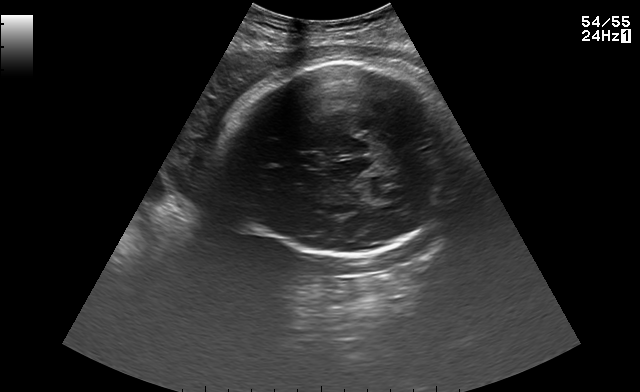
Fetal brain, trans-thalamic plane. Give [x1,y1,x2,y2] bounding boxes for each visible structure among: fetal head, CSP, LV.

Head: [226,62,455,255]
CSP: [293,154,317,167]